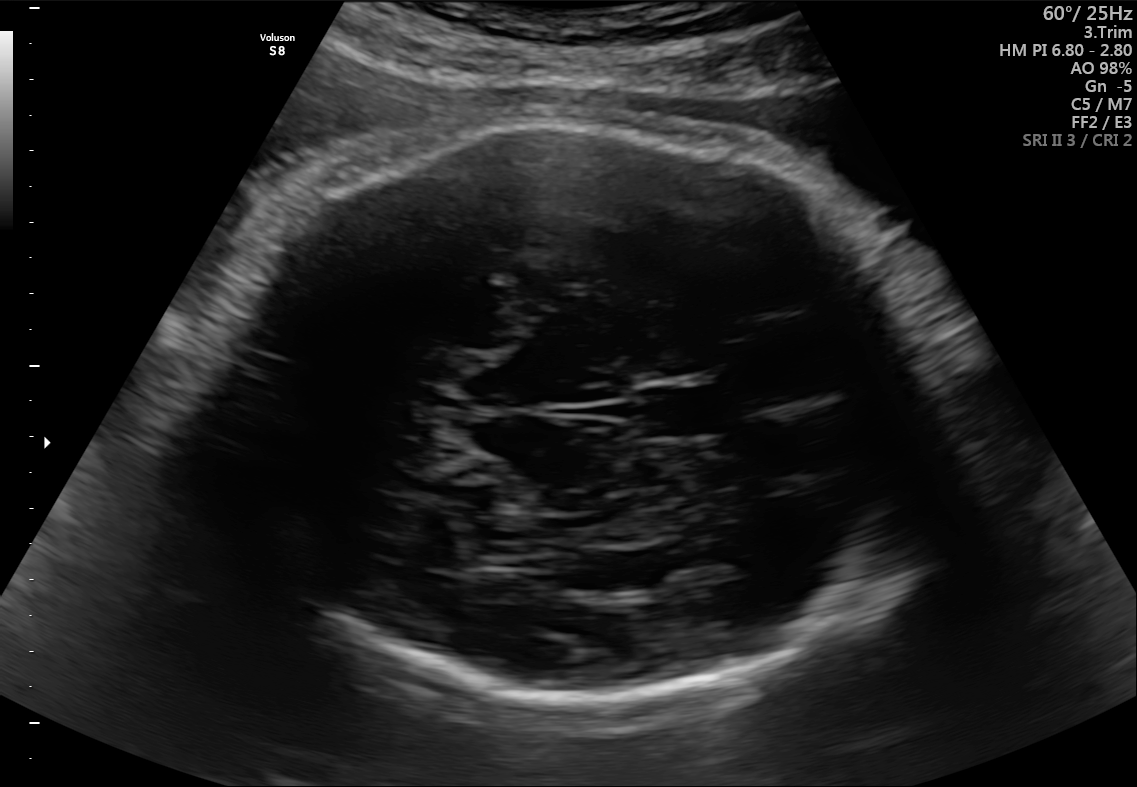
In this fetal brain, trans-thalamic plane, give bounding boxes for the head outline, cavum septum pellucidum (CSP), and lateral ventricle (LV), where visible.

Head: [215,124,930,701]
CSP: [640,383,731,437]